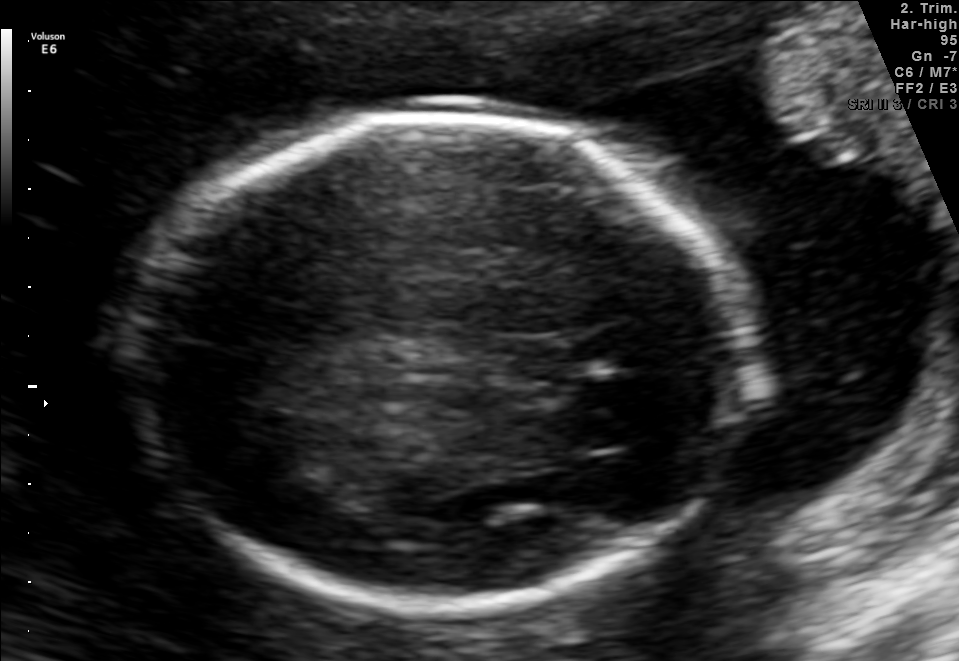
Fetal brain, trans-thalamic plane. Give [x1,y1,x2,y2] bounding boxes for each visible structure among: fetal head, CSP, LV.

Head: [142,116,749,597]